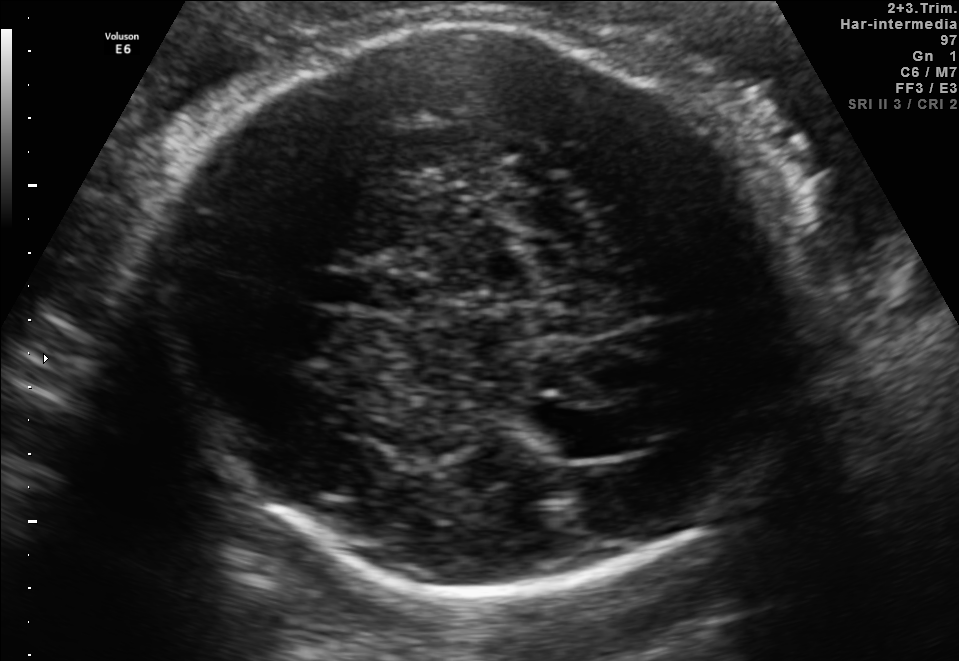
In this fetal brain, trans-thalamic plane, give the bounding box of the lateral ventricle.

[537,405,631,463]